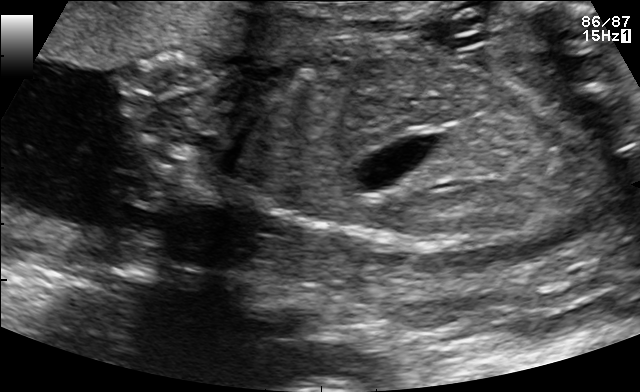
Identify the standard plane in this ultrasound image: fetal abdomen, fetal brain, fetal femur, fetal thorax, maternal cervix, or other. If it's fetal brain and one of the three standard brain planes (trans-thalamic, trans-cerebellum, trans-ventricular), name which.

Other